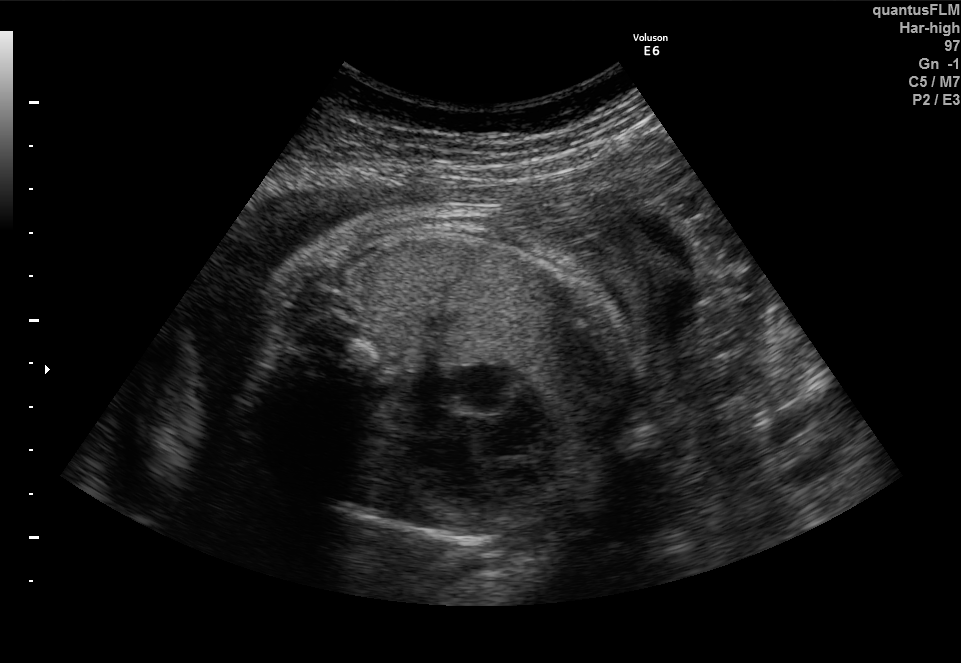
Which standard ultrasound plane is shown: fetal abdomen, fetal brain, fetal femur, fetal thorax, maternal cervix, or other? If it's fetal brain and one of the three standard brain planes (trans-thalamic, trans-cerebellum, trans-ventricular), name which.

Fetal thorax